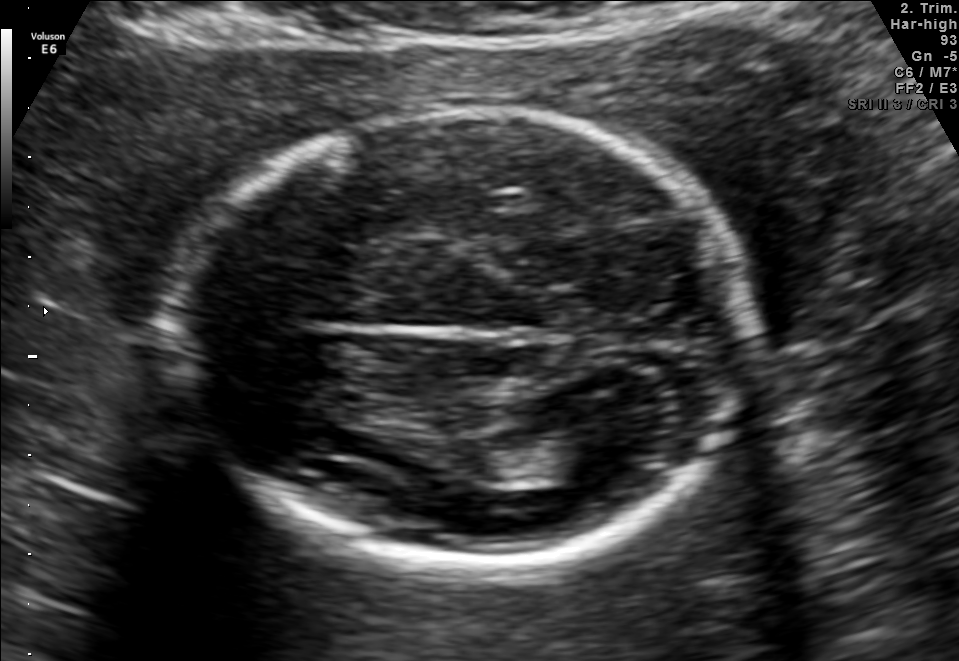
Which standard ultrasound plane is shown: fetal abdomen, fetal brain, fetal femur, fetal thorax, maternal cervix, or other? If it's fetal brain and one of the three standard brain planes (trans-thalamic, trans-cerebellum, trans-ventricular), name which.

Fetal brain (trans-thalamic plane)